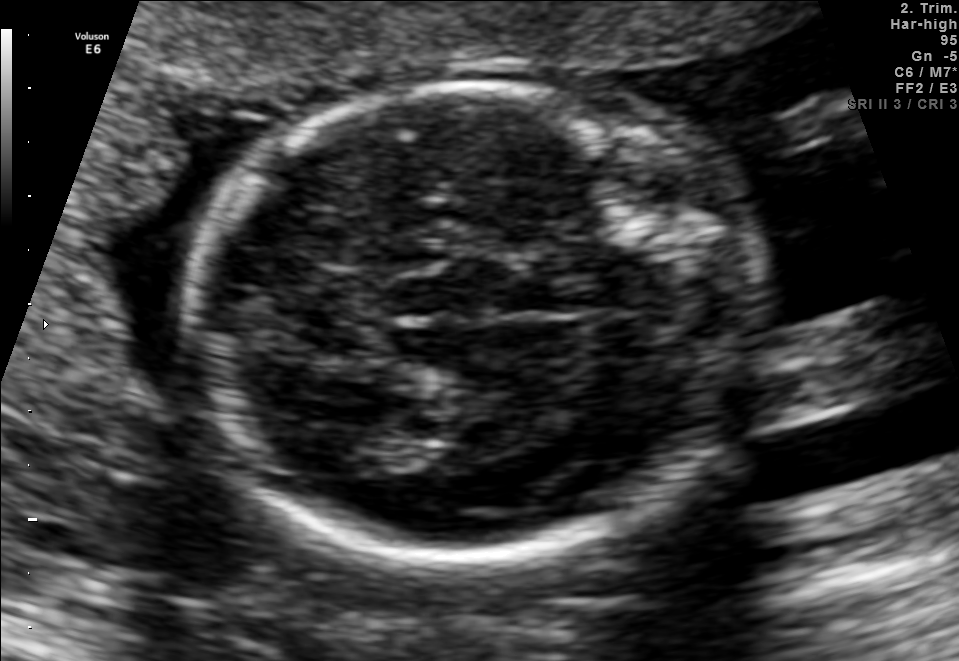
Fetal brain, trans-thalamic plane. Give [x1,y1,x2,y2] bounding boxes for each visible structure among: fetal head, CSP, LV.

Head: [181,87,752,560]
Lateral ventricle: [338,425,429,474]